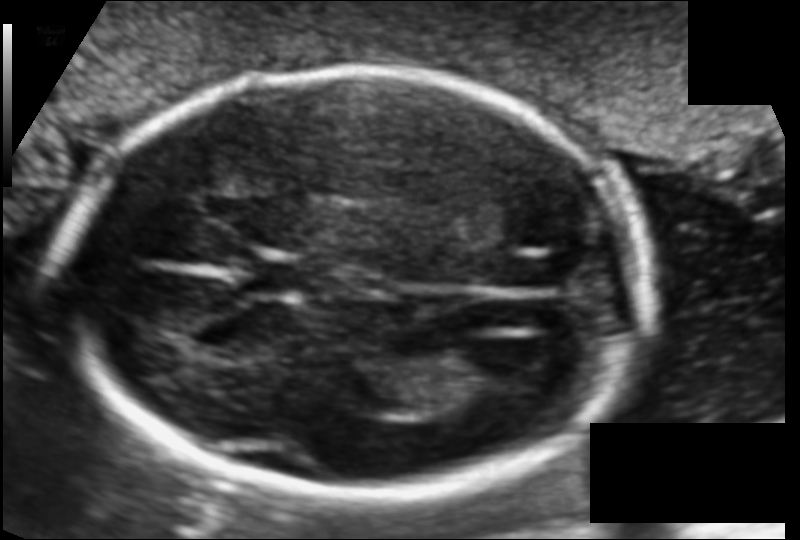
What is the fetal head circumference? Image width is 87.9 mm.

179.6 mm